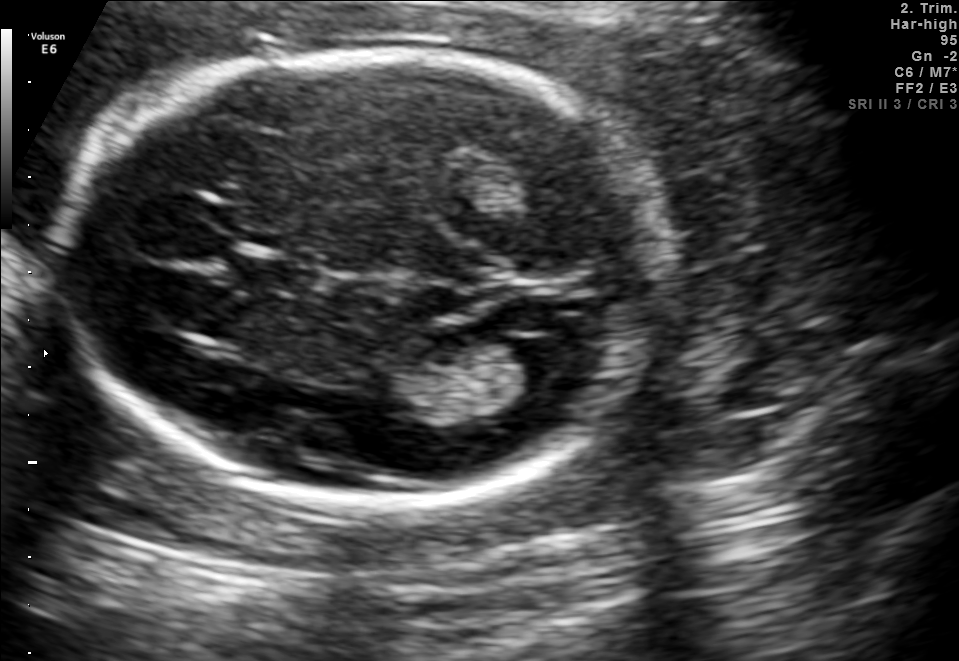
Fetal brain, trans-ventricular plane. Where is the cavum septum pellucidum?

CSP bounding box: [225,248,325,299]